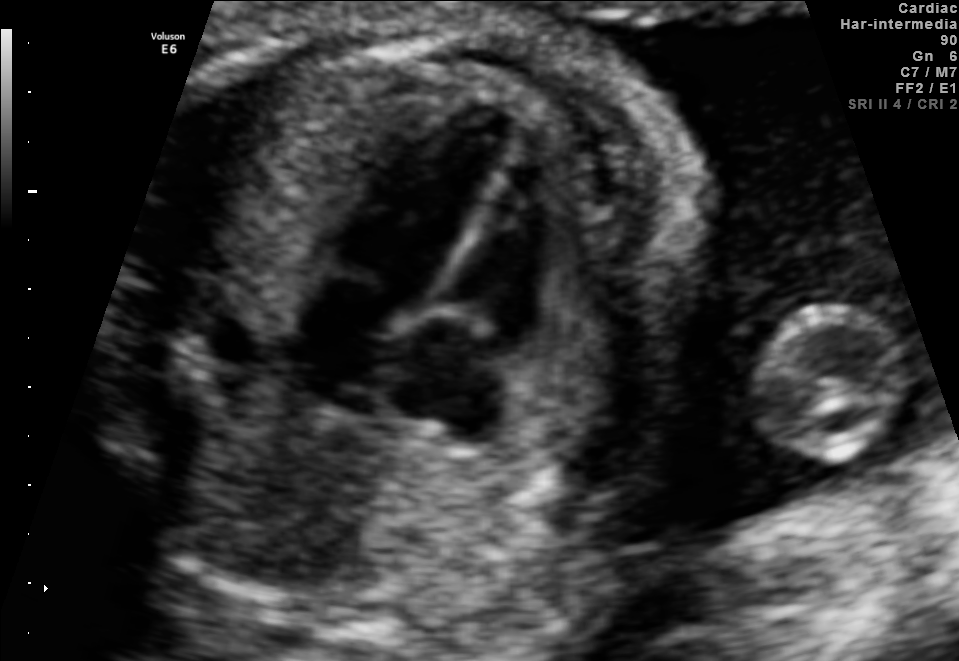
This is a 2D ultrasound frame. Does it show fetal abdomen, fetal brain, fetal femur, fetal thorax, maternal cervix, or other? If it's fetal brain and one of the three standard brain planes (trans-thalamic, trans-cerebellum, trans-ventricular), name which.

Fetal thorax